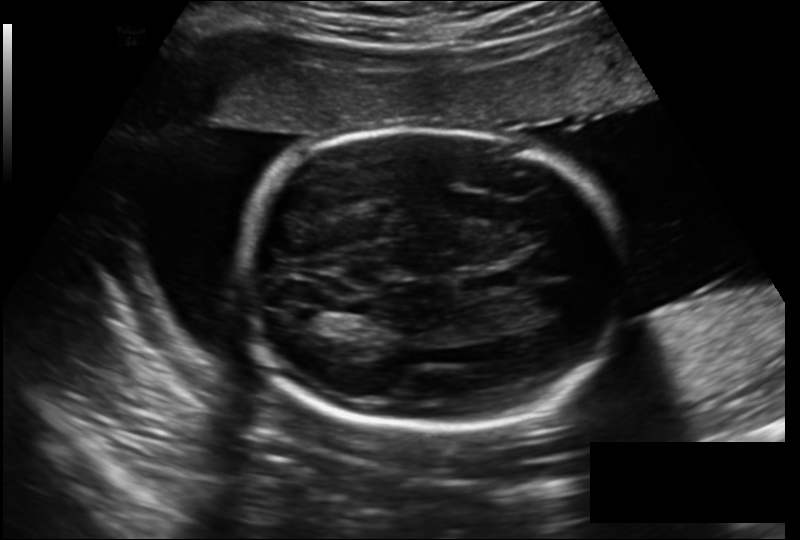
Fetal head ultrasound. Image width: 164.7 mm. Where is the cavum septum pellucidum?

CSP bounding box: [458,270,513,295]